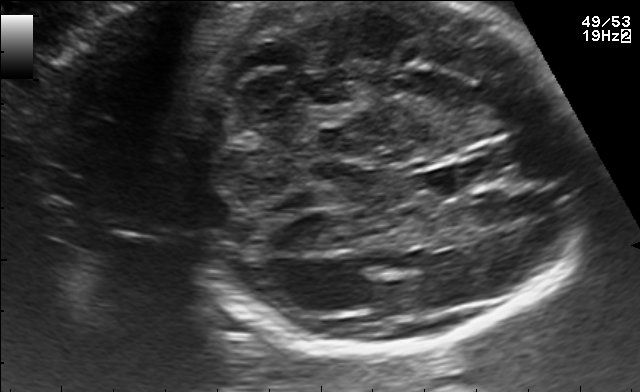
In this fetal brain, trans-cerebellum plane, give bounding boxes for the head outline, cavum septum pellucidum (CSP), and lateral ventricle (LV), where visible.

Head: [176,1,581,352]